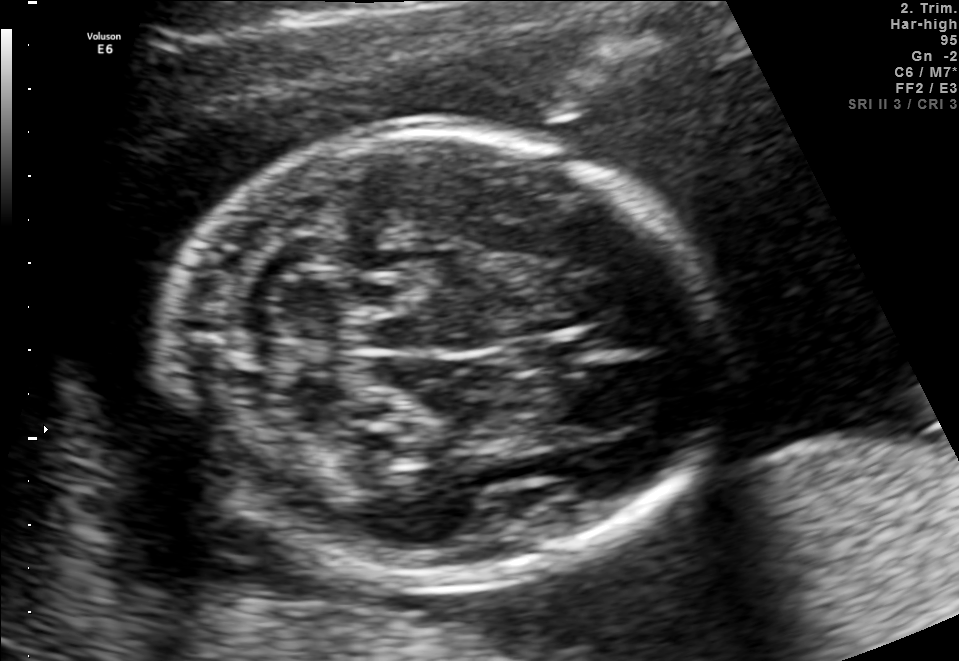
Fetal brain, trans-cerebellum plane. Where is the fetal head?

Head bounding box: [174,124,723,579]